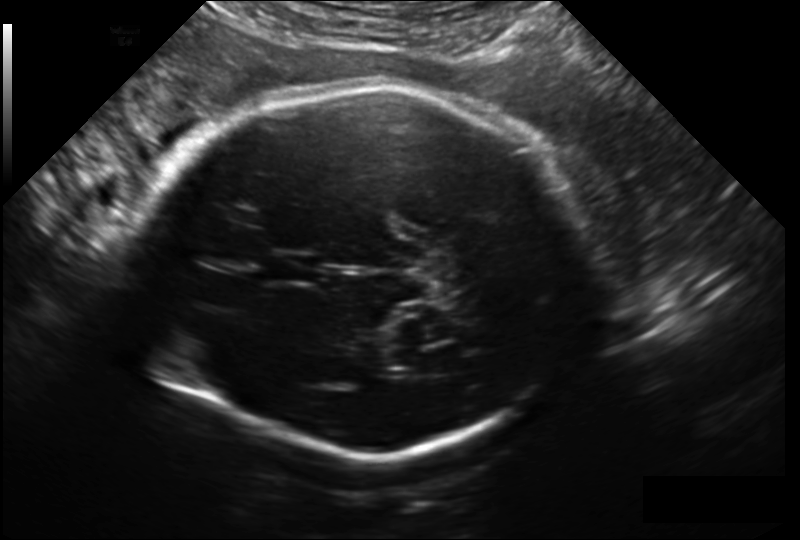
In this fetal head ultrasound, give the bounding box of the fetal head. Image width: 167.2 mm.

[136,86,589,454]